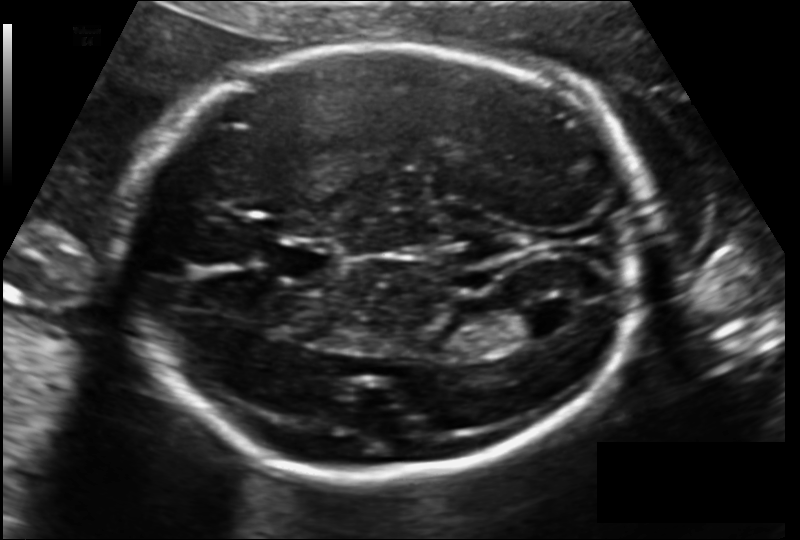
Fetal head ultrasound. Image width: 118.5 mm. Where is the fetal head?

Head bounding box: [127,45,647,474]